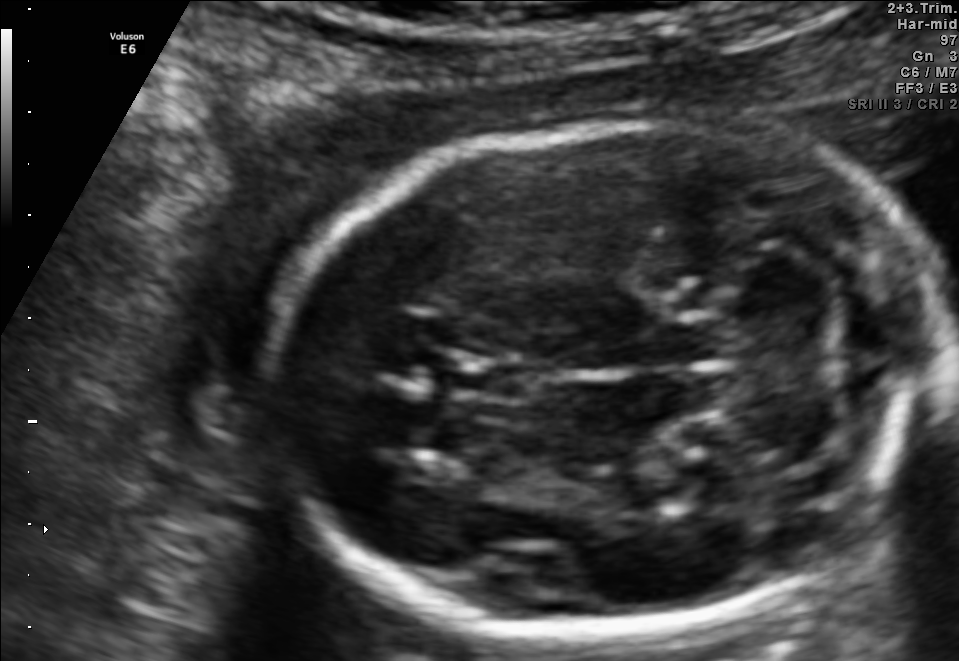
Fetal brain, trans-cerebellum plane. Give [x1,y1,x2,y2] bounding boxes for each visible structure among: fetal head, CSP, LV.

Head: [273,117,946,642]
CSP: [449,358,543,400]